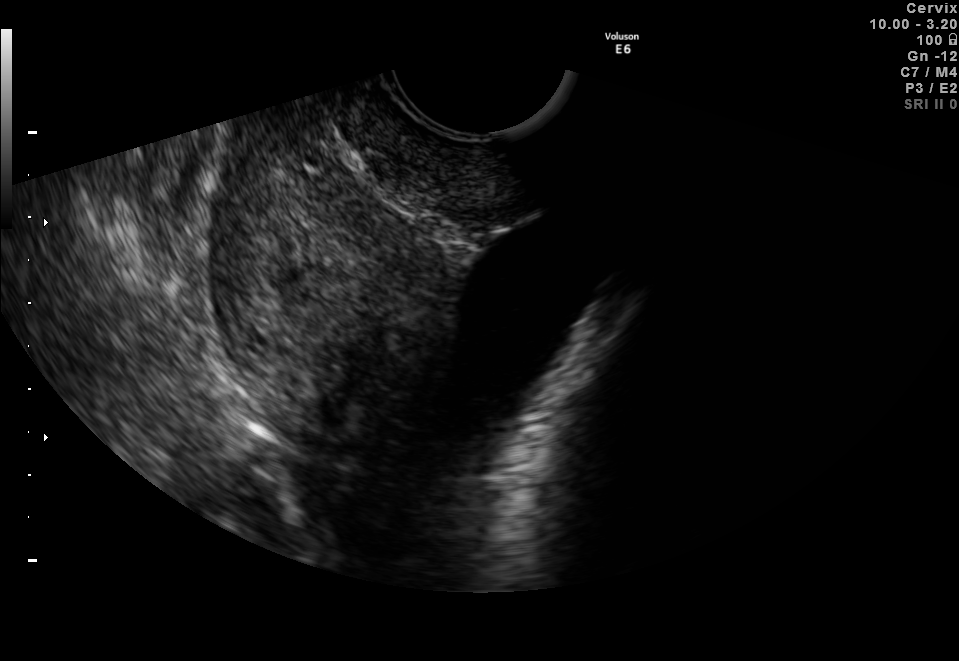
This is a 2D ultrasound frame. Does it show fetal abdomen, fetal brain, fetal femur, fetal thorax, maternal cervix, or other? If it's fetal brain and one of the three standard brain planes (trans-thalamic, trans-cerebellum, trans-ventricular), name which.

Maternal cervix